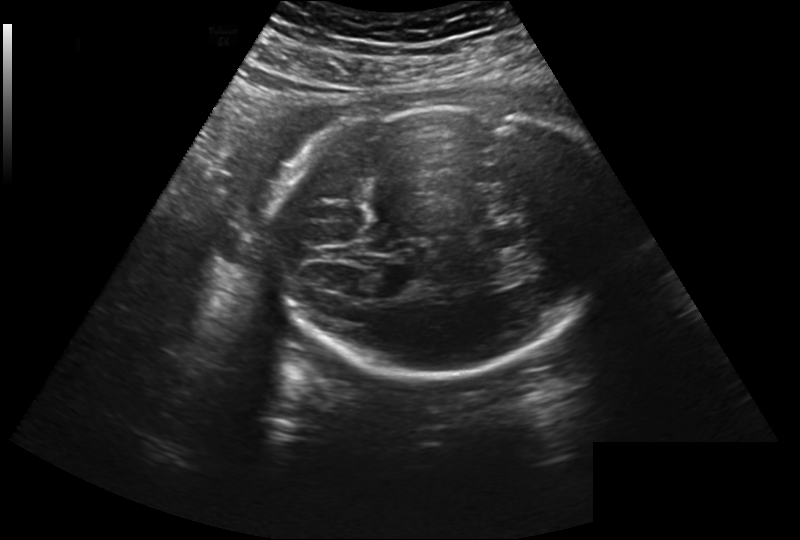
In this fetal head ultrasound, give bounding boxes for the head outline, cavum septum pellucidum (CSP), and lateral ventricle (LV), where visible. Image width: 208.3 mm.

Head: [268,105,622,377]
CSP: [477,223,522,251]
Lateral ventricle: [320,263,372,298]